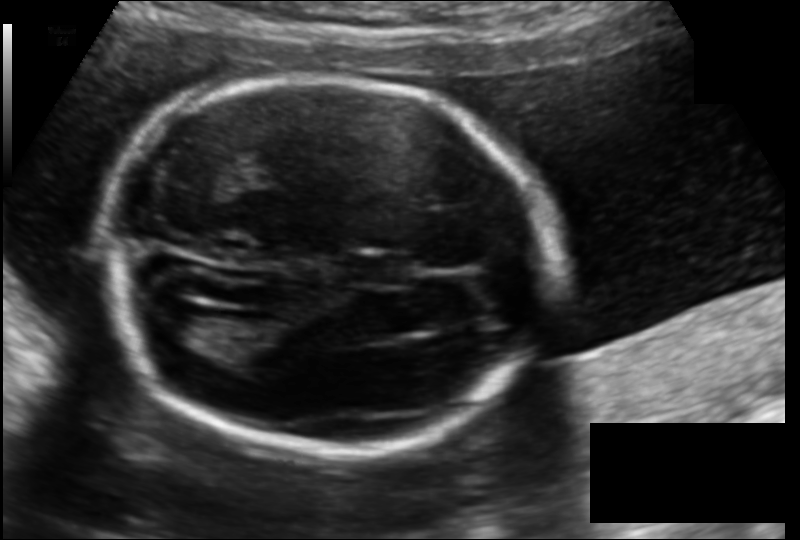
Fetal head ultrasound. Image width: 107.8 mm. Locate the fetal head and, if visible, the cavum septum pellucidum (CSP) and lateral ventricle (LV). Give bounding boxes as [x1,y1,x2,y2].

Head: [99,76,549,449]
CSP: [354,256,412,284]
Lateral ventricle: [144,299,215,354]